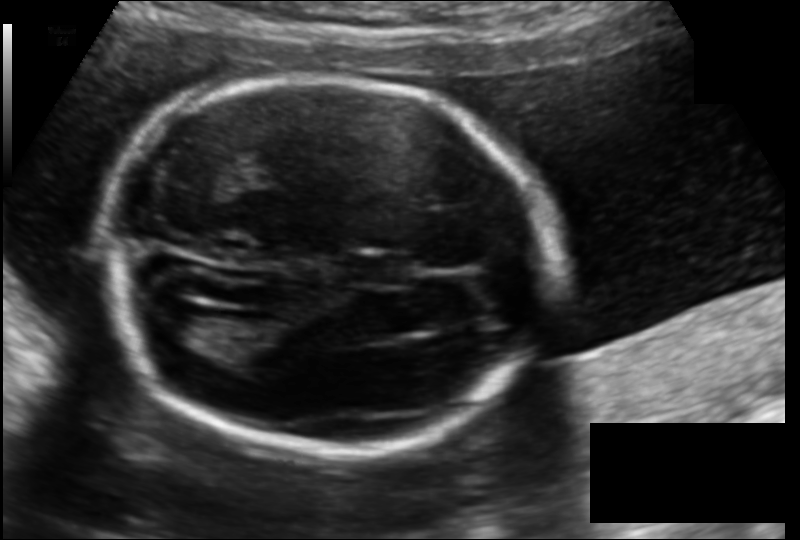
Fetal head ultrasound. Image width: 107.8 mm. Where is the lateral ventricle?

Lateral ventricle bounding box: [144,299,215,354]